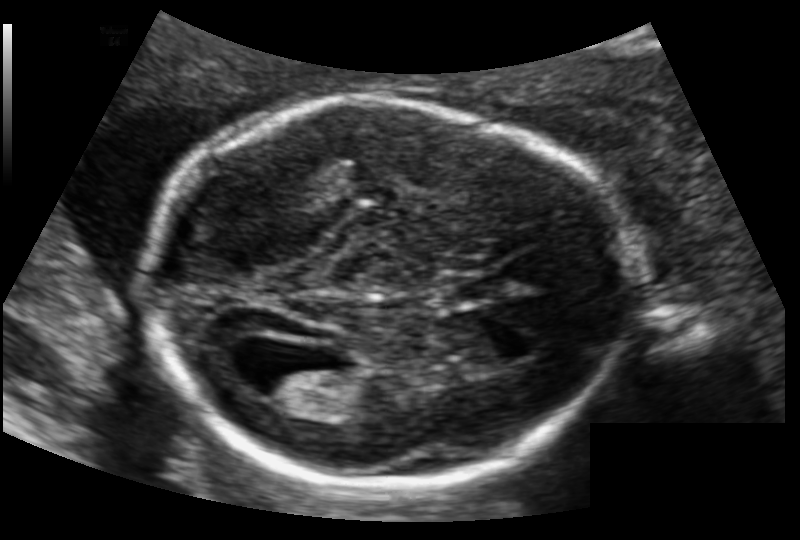
In this fetal head ultrasound, give the bounding box of the cavum septum pellucidum. Image width: 100.7 mm.

[450,273,506,303]